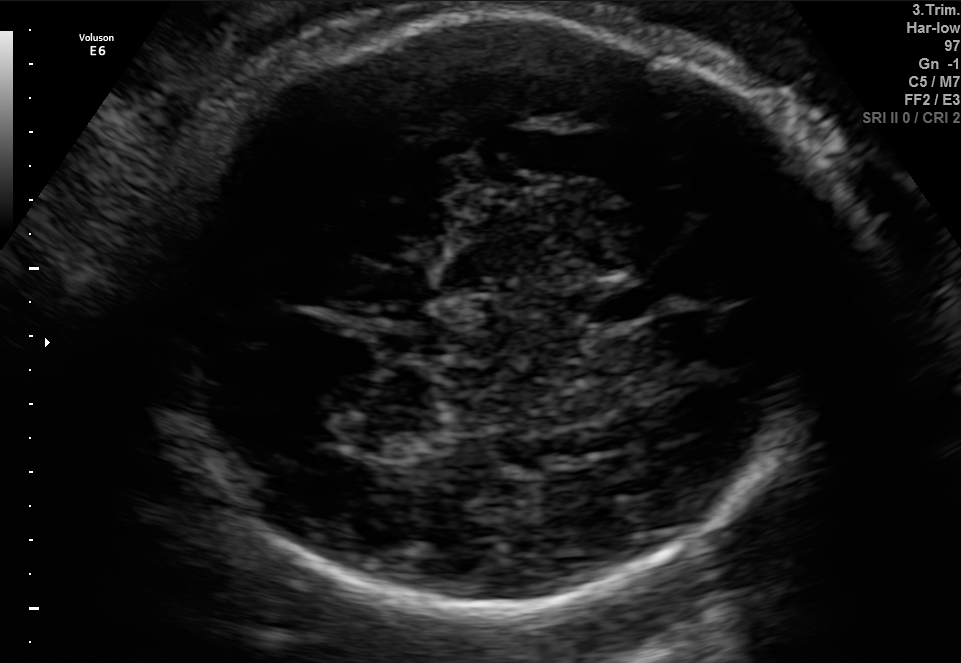
Fetal brain, trans-thalamic plane. Locate the fetal head and, if visible, the cavum septum pellucidum (CSP) and lateral ventricle (LV). Give bounding boxes as [x1,y1,x2,y2].

Head: [149,12,836,609]
CSP: [578,281,657,336]